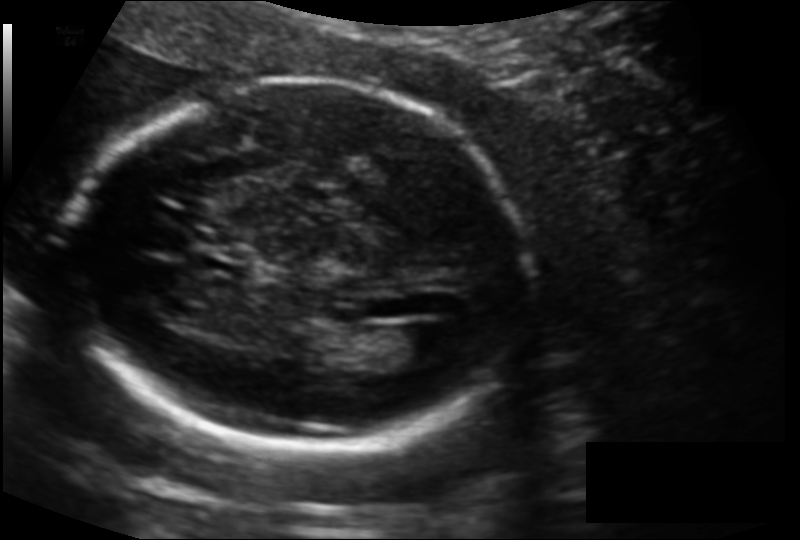
In this fetal head ultrasound, give the bounding box of the lateral ventricle. Image width: 101.6 mm.

[379,322,454,367]